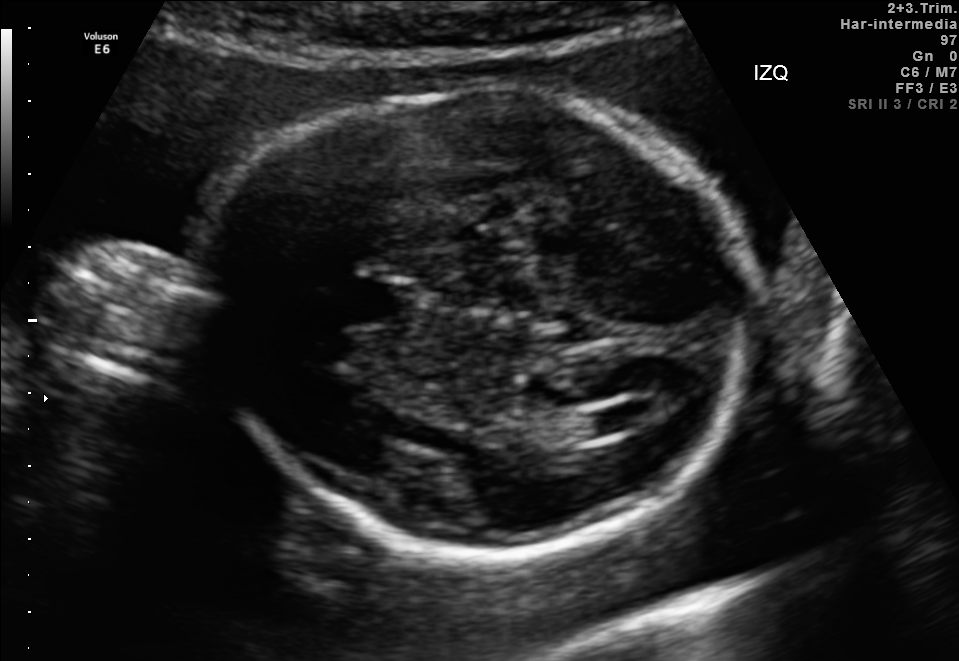
Fetal brain, trans-ventricular plane. Locate the fetal head and, if visible, the cavum septum pellucidum (CSP) and lateral ventricle (LV). Give bounding boxes as [x1,y1,x2,y2].

Head: [186,78,775,565]
Lateral ventricle: [589,398,649,438]